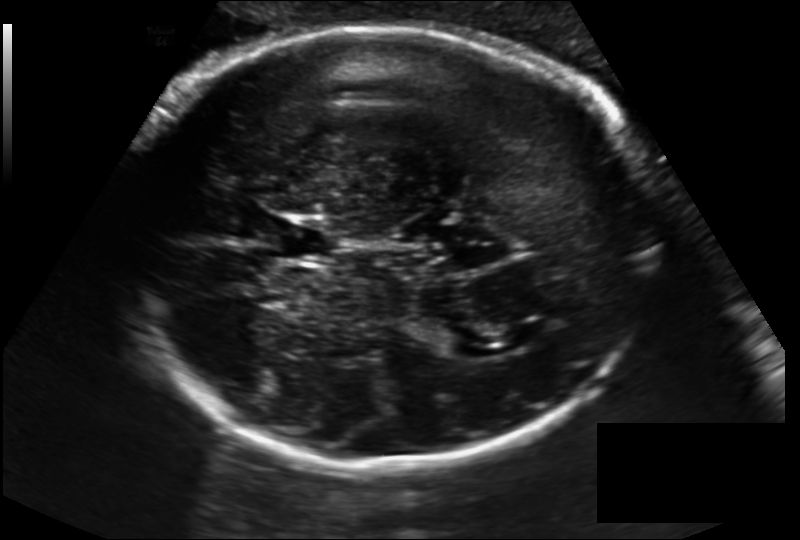
In this fetal head ultrasound, give bounding boxes for the head outline, cavum septum pellucidum (CSP), and lateral ventricle (LV), where visible. Image width: 155.1 mm.

Head: [117,27,665,464]
CSP: [260,215,332,264]
Lateral ventricle: [431,323,481,358]